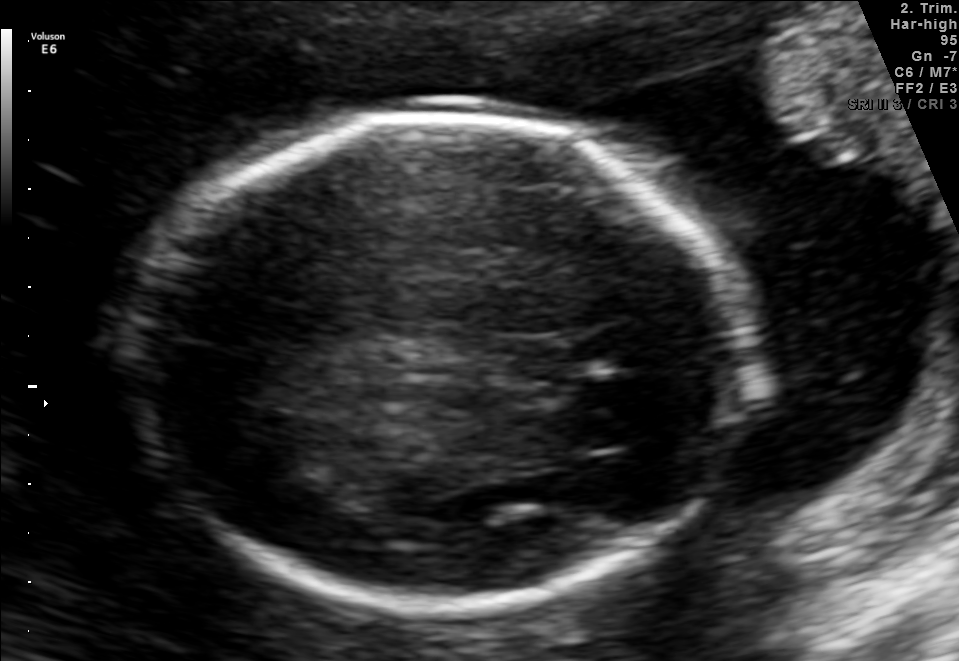
Which standard ultrasound plane is shown: fetal abdomen, fetal brain, fetal femur, fetal thorax, maternal cervix, or other? If it's fetal brain and one of the three standard brain planes (trans-thalamic, trans-cerebellum, trans-ventricular), name which.

Fetal brain (trans-thalamic plane)